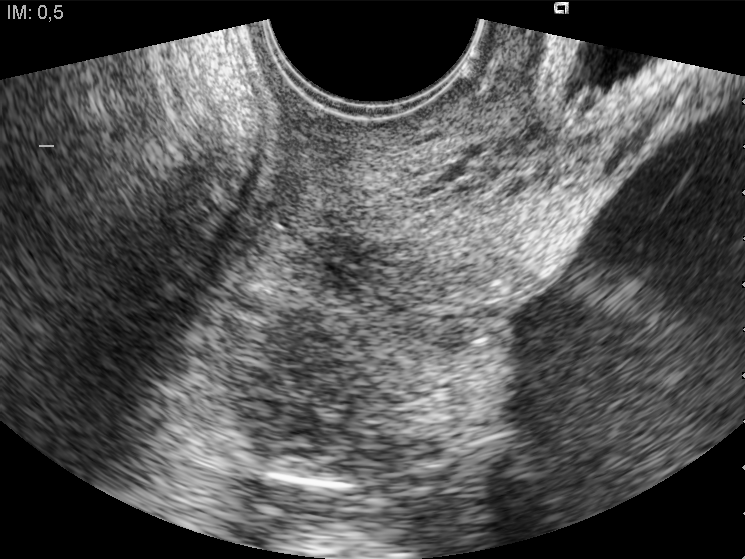
Which standard ultrasound plane is shown: fetal abdomen, fetal brain, fetal femur, fetal thorax, maternal cervix, or other? If it's fetal brain and one of the three standard brain planes (trans-thalamic, trans-cerebellum, trans-ventricular), name which.

Maternal cervix